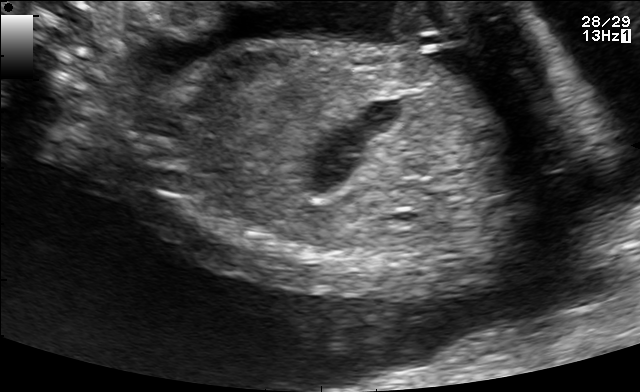
Which standard ultrasound plane is shown: fetal abdomen, fetal brain, fetal femur, fetal thorax, maternal cervix, or other? If it's fetal brain and one of the three standard brain planes (trans-thalamic, trans-cerebellum, trans-ventricular), name which.

Other